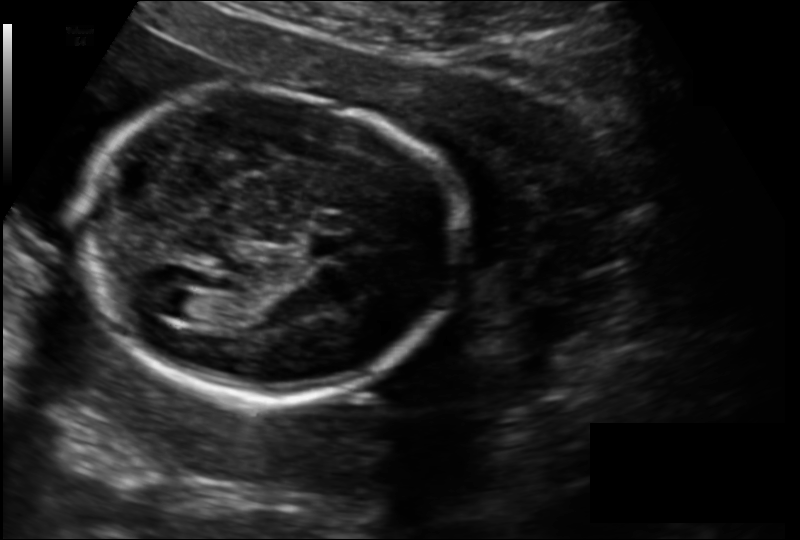
Fetal head ultrasound. Image width: 119.1 mm. Give [x1,y1,x2,y2] bounding boxes for each visible structure among: fetal head, CSP, LV.

Head: [73,90,456,399]
CSP: [306,233,345,260]
Lateral ventricle: [158,287,202,322]